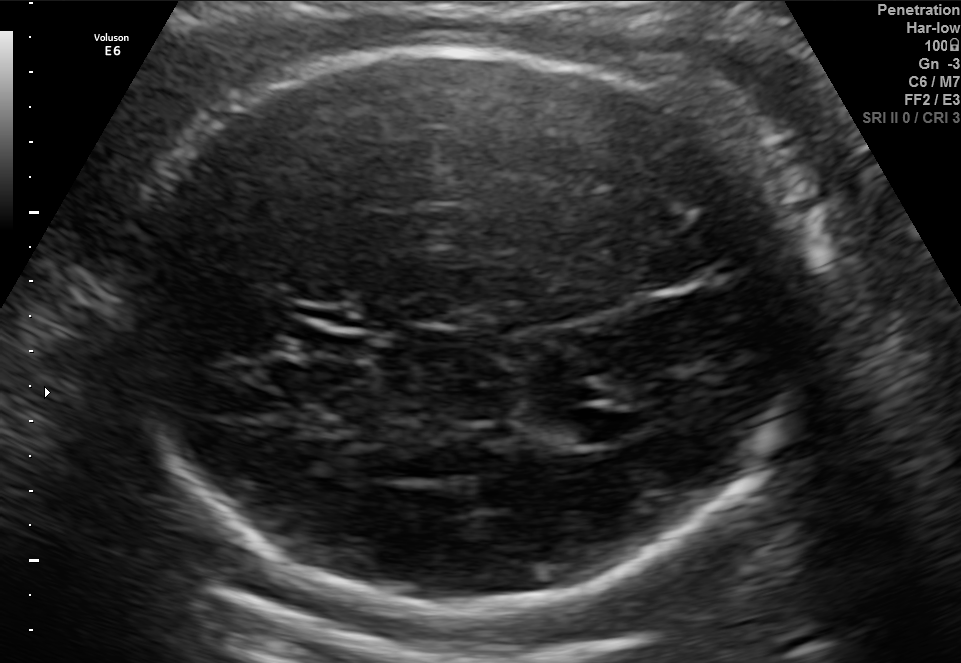
In this fetal brain, trans-ventricular plane, give the bounding box of the lateral ventricle.

[556,404,626,446]